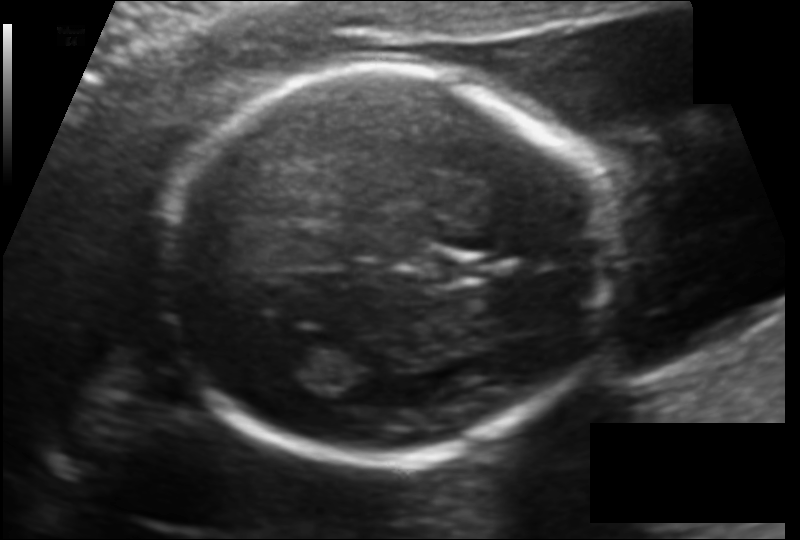
From this fetal ultrasound, estimate the head circumference (image width 98.0 mm).

Head circumference: 168.5 mm.